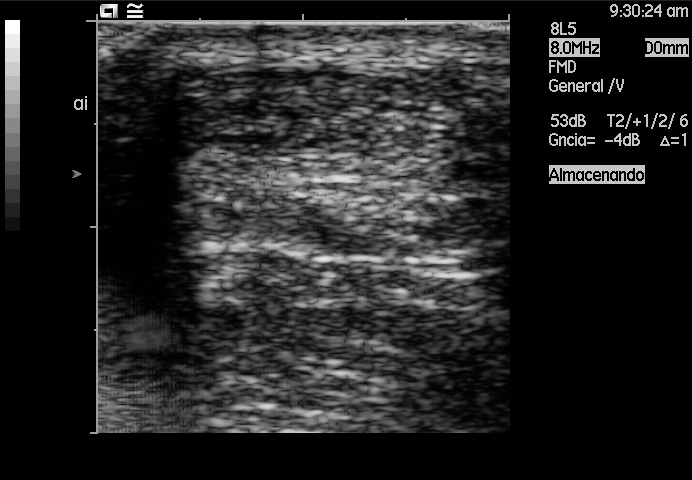
Classify this ultrasound image as one of these — fetal abdomen, fetal brain, fetal femur, fetal thorax, maternal cervix, or other. If it's fetal brain and one of the three standard brain planes (trans-thalamic, trans-cerebellum, trans-ventricular), name which.

Other